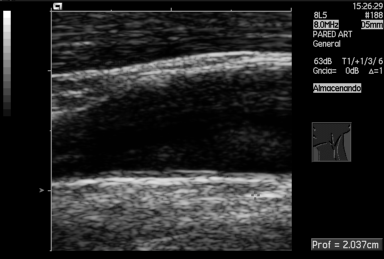
Which standard ultrasound plane is shown: fetal abdomen, fetal brain, fetal femur, fetal thorax, maternal cervix, or other? If it's fetal brain and one of the three standard brain planes (trans-thalamic, trans-cerebellum, trans-ventricular), name which.

Other